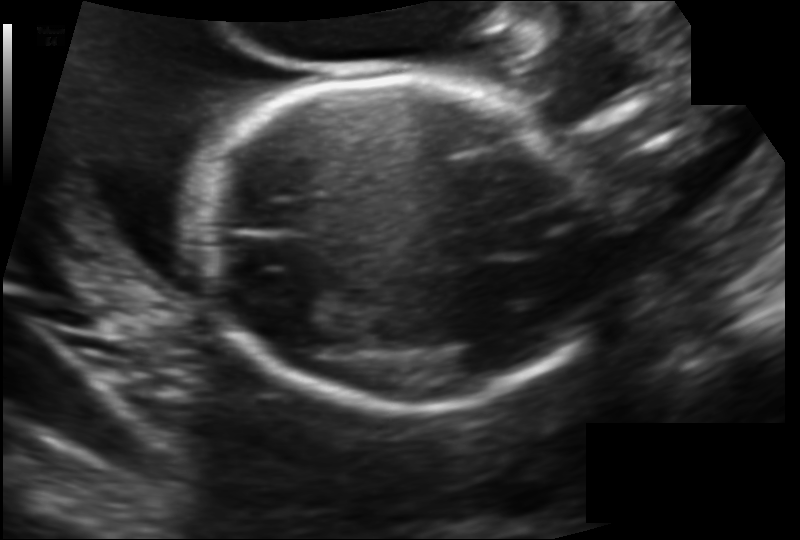
Fetal head ultrasound. Image width: 110.4 mm. Give [x1,y1,x2,y2] bounding boxes for each visible structure among: fetal head, CSP, LV.

Head: [198,78,604,412]